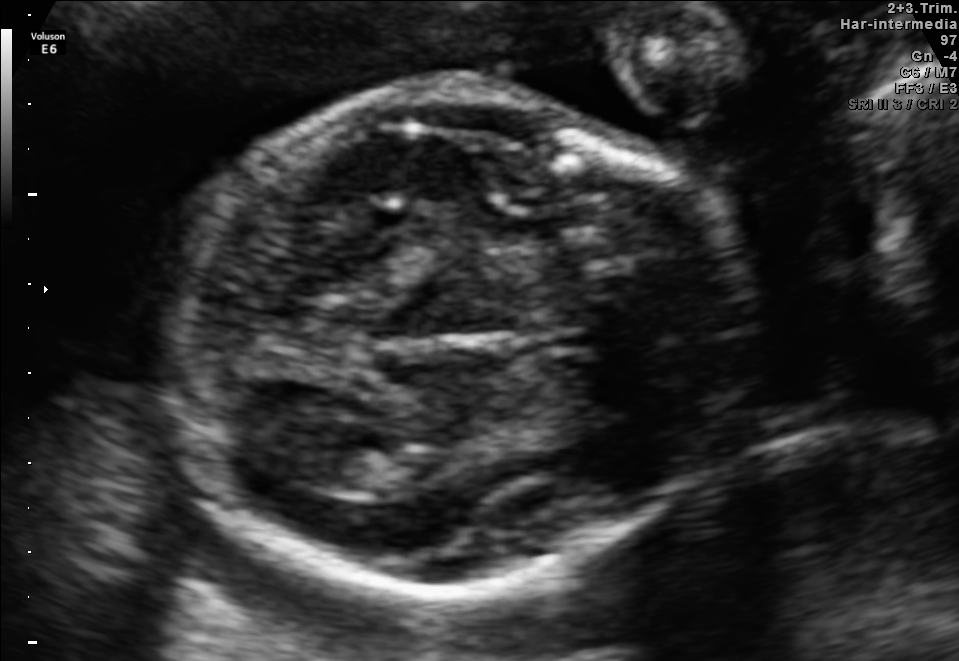
Fetal brain, trans-thalamic plane. Where is the lateral ventricle?

Lateral ventricle bounding box: [304,439,393,496]